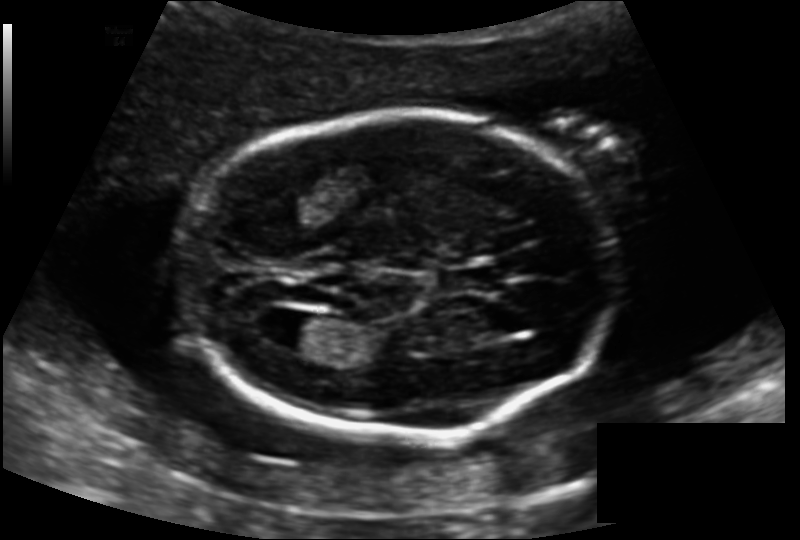
Fetal head ultrasound. Image width: 111.5 mm. Locate the fetal head.

Head: [183,112,614,435]